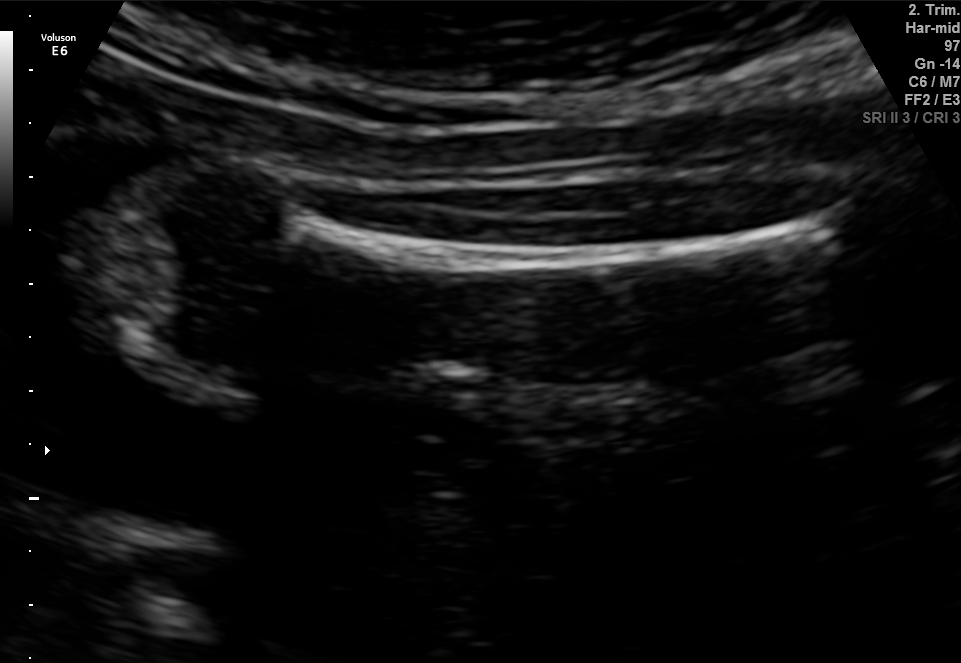
This is a 2D ultrasound frame. Does it show fetal abdomen, fetal brain, fetal femur, fetal thorax, maternal cervix, or other? If it's fetal brain and one of the three standard brain planes (trans-thalamic, trans-cerebellum, trans-ventricular), name which.

Fetal femur